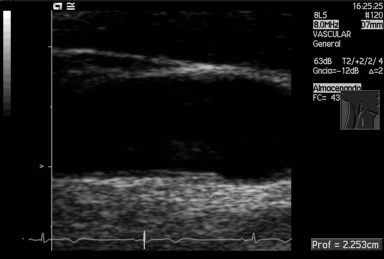
Classify this ultrasound image as one of these — fetal abdomen, fetal brain, fetal femur, fetal thorax, maternal cervix, or other. If it's fetal brain and one of the three standard brain planes (trans-thalamic, trans-cerebellum, trans-ventricular), name which.

Other